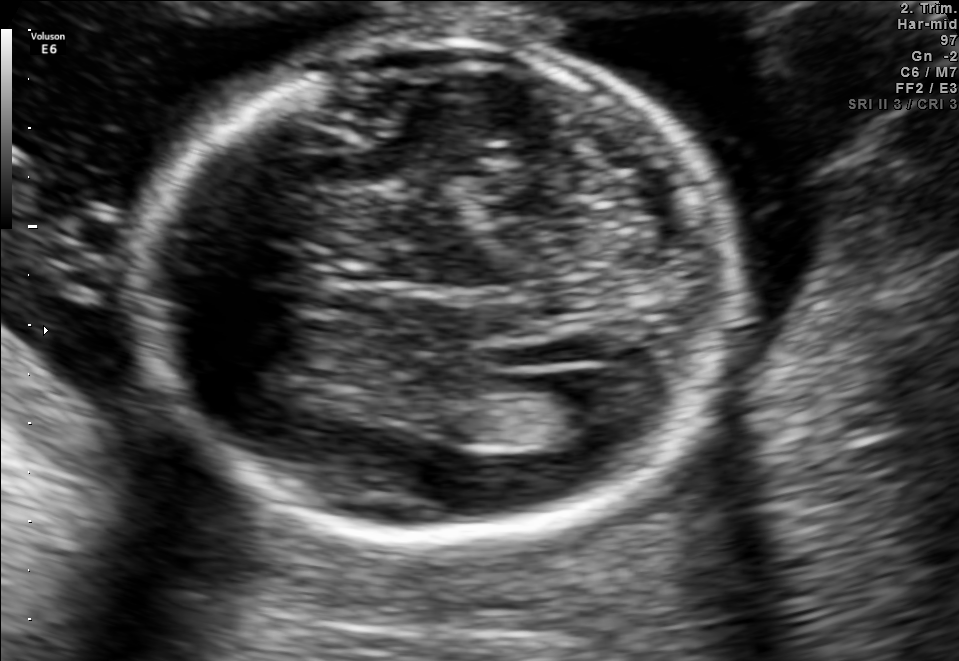
Fetal brain, trans-ventricular plane. Give [x1,y1,x2,y2] bounding boxes for each visible structure among: fetal head, CSP, LV.

Head: [124,27,753,548]
Lateral ventricle: [536,382,632,444]